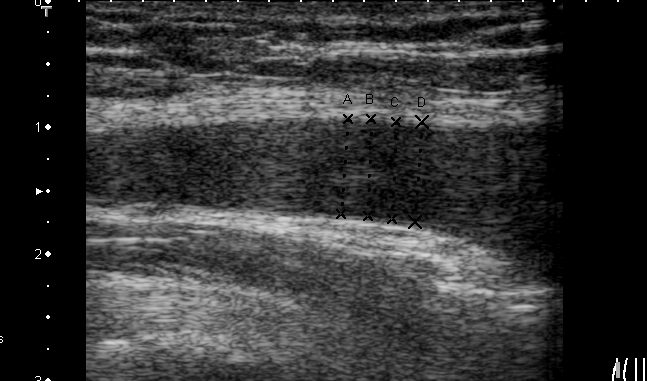
Which standard ultrasound plane is shown: fetal abdomen, fetal brain, fetal femur, fetal thorax, maternal cervix, or other? If it's fetal brain and one of the three standard brain planes (trans-thalamic, trans-cerebellum, trans-ventricular), name which.

Other